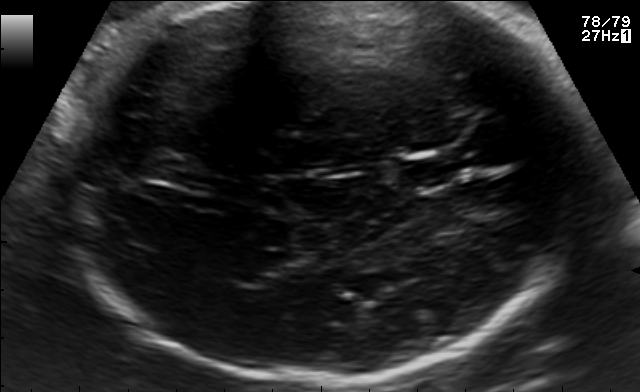
Fetal brain, trans-thalamic plane. Locate the fetal head and, if visible, the cavum septum pellucidum (CSP) and lateral ventricle (LV). Give bounding boxes as [x1,y1,x2,y2].

Head: [57,2,607,384]
CSP: [398,153,456,193]